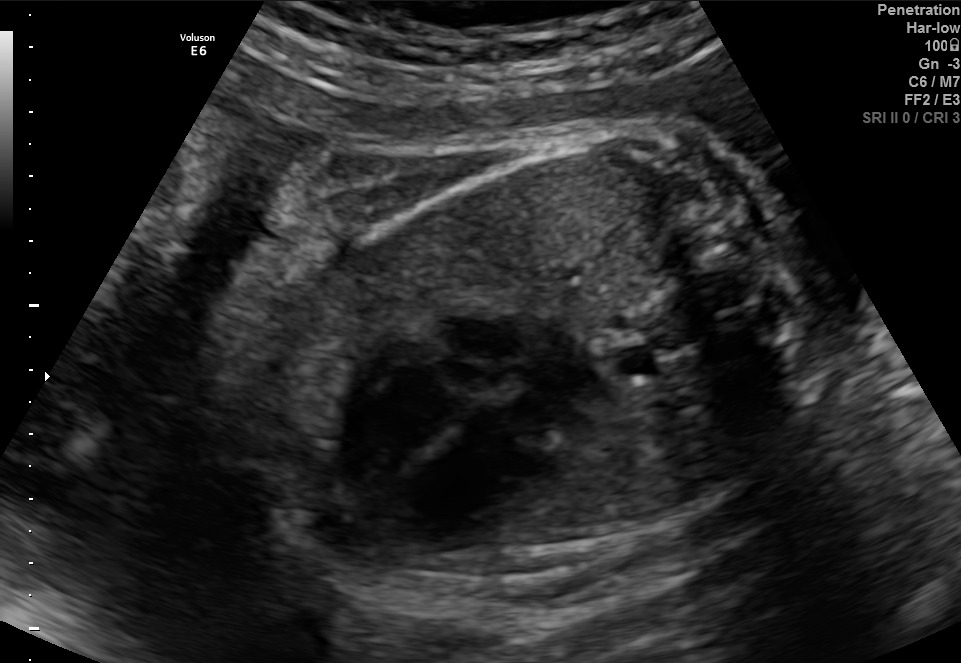
Which standard ultrasound plane is shown: fetal abdomen, fetal brain, fetal femur, fetal thorax, maternal cervix, or other? If it's fetal brain and one of the three standard brain planes (trans-thalamic, trans-cerebellum, trans-ventricular), name which.

Fetal thorax